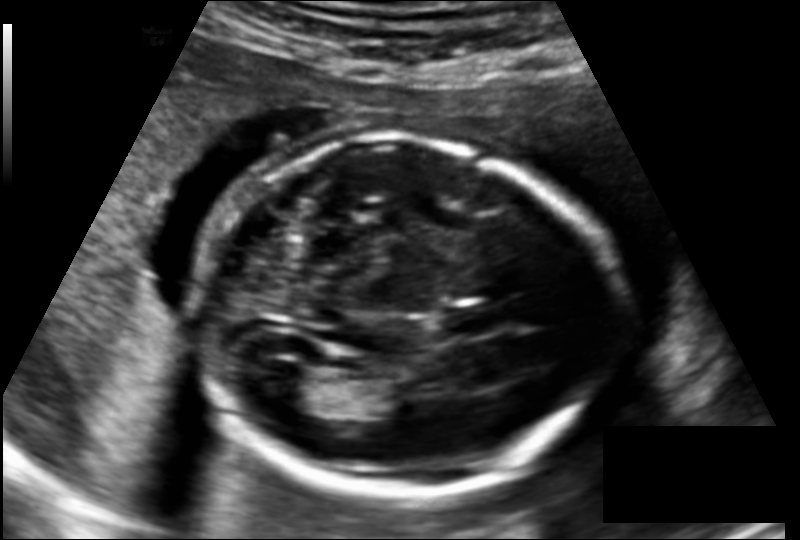
From this fetal ultrasound, estimate the head circumference (image width 115.9 mm).

Head circumference: 183.1 mm.